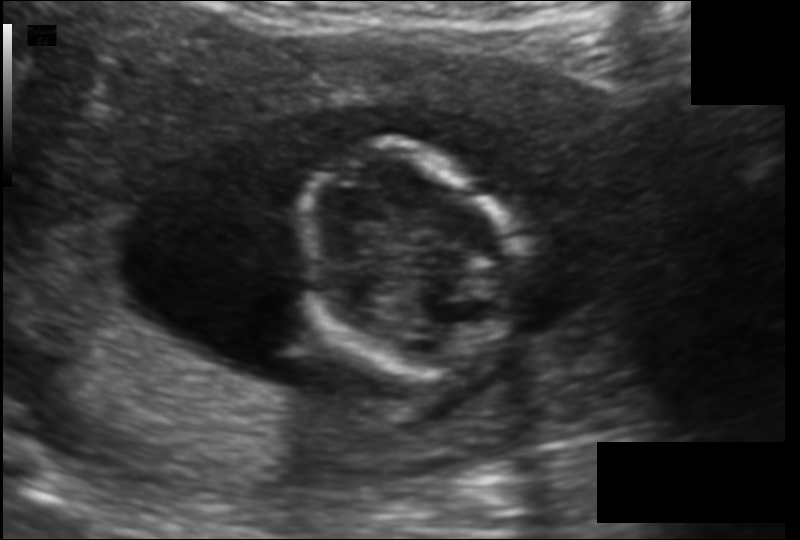
What is the fetal head circumference? Image width is 103.9 mm.

98.7 mm